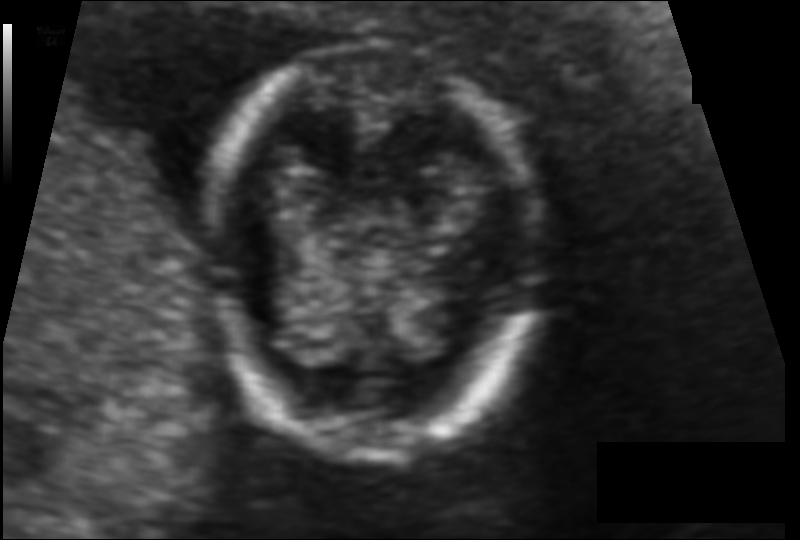
In this fetal head ultrasound, give the bounding box of the fetal head. Image width: 63.9 mm.

[212,46,535,460]